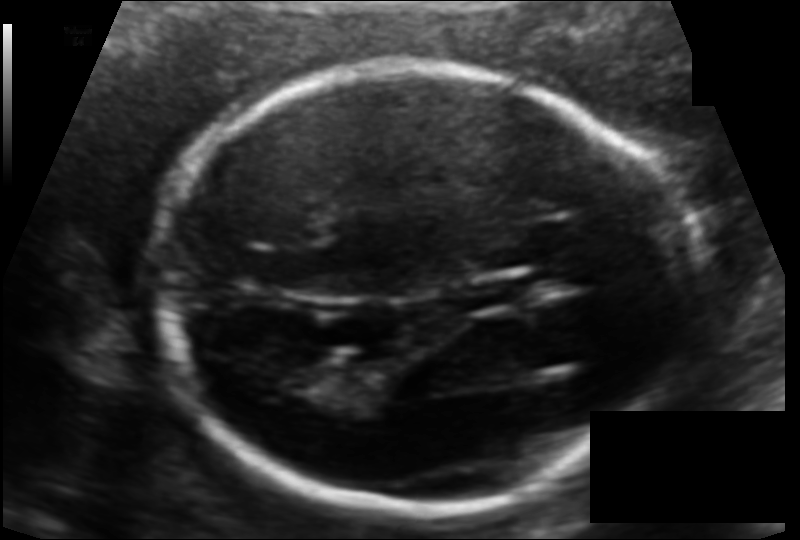
Fetal head ultrasound. Image width: 85.9 mm. Locate the fetal head and, if visible, the cavum septum pellucidum (CSP) and lateral ventricle (LV). Give bounding boxes as [x1,y1,x2,y2].

Head: [159,60,686,508]
CSP: [462,275,533,315]